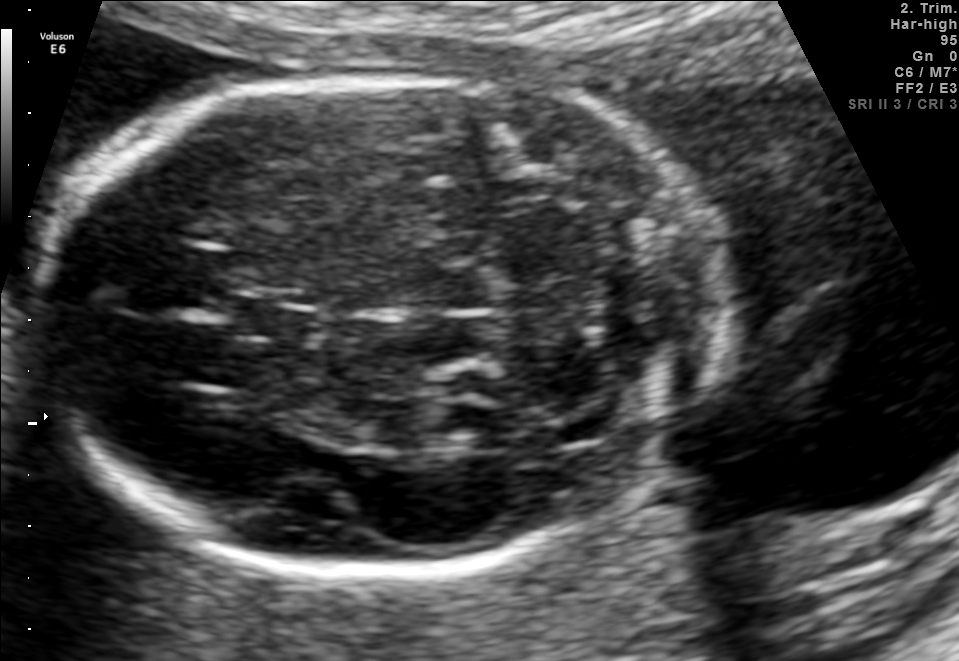
In this fetal brain, trans-cerebellum plane, give bounding boxes for the head outline, cavum septum pellucidum (CSP), and lateral ventricle (LV), where visible.

Head: [37,71,728,574]
CSP: [232,295,321,345]